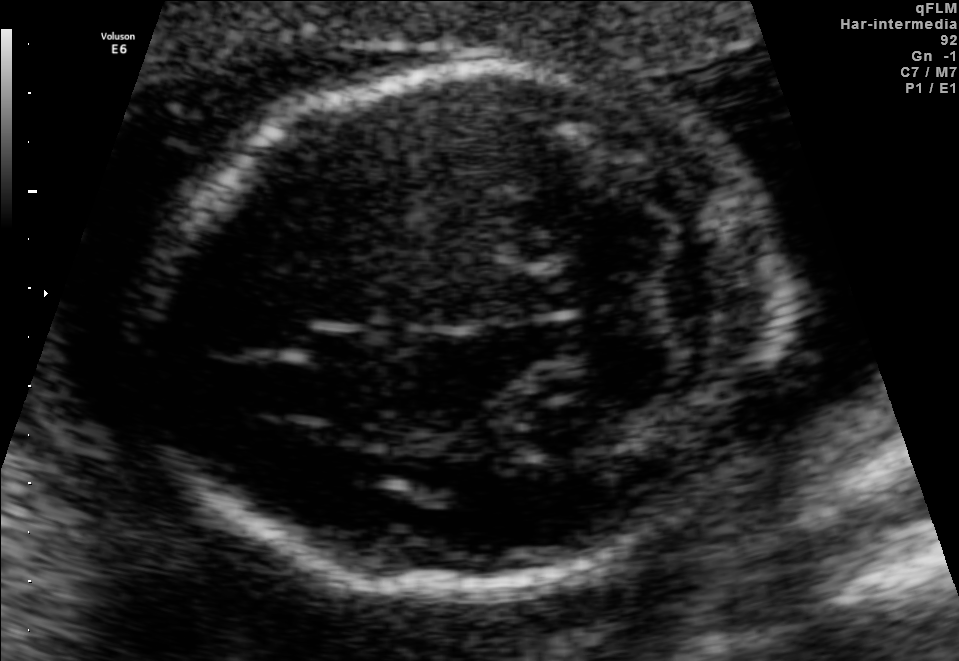
Fetal brain, trans-cerebellum plane. Locate the fetal head.

Head: [140,66,781,585]